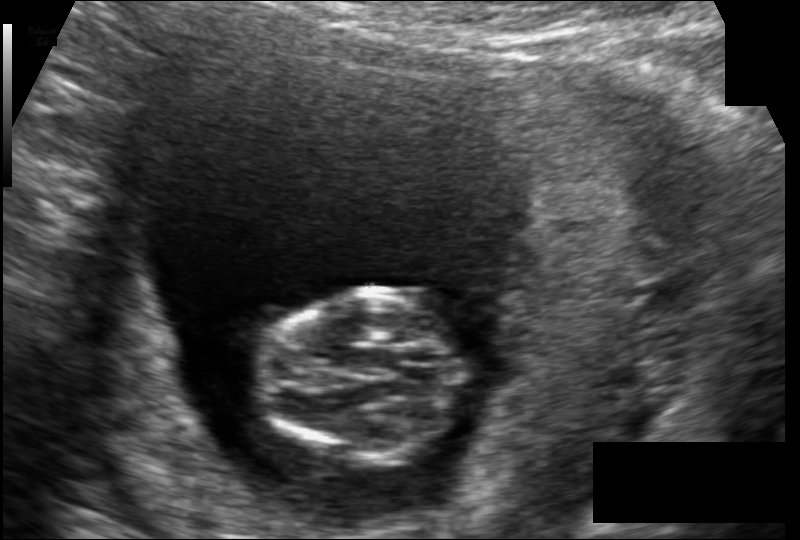
In this fetal head ultrasound, give bounding boxes for the head outline, cavum septum pellucidum (CSP), and lateral ventricle (LV), where visible. Image width: 93.8 mm.

Head: [261,289,464,465]